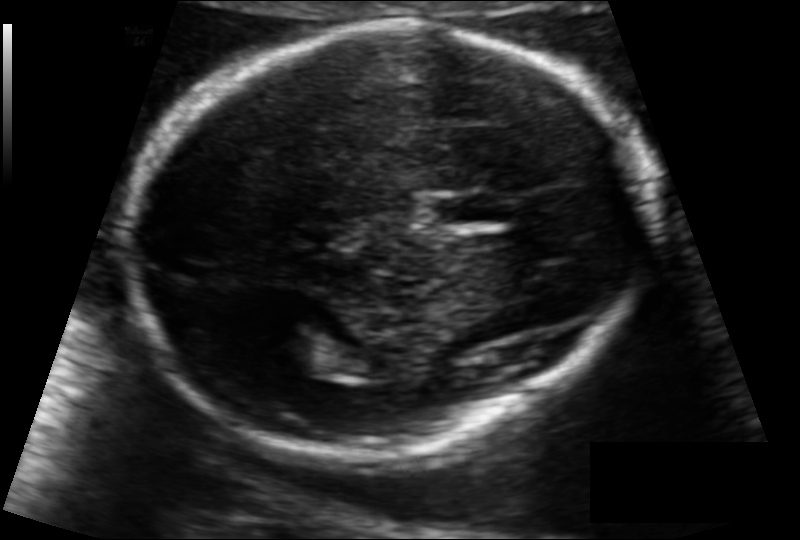
Fetal head ultrasound. Image width: 88.7 mm. Where is the cavum septum pellucidum?

CSP bounding box: [433,195,505,225]